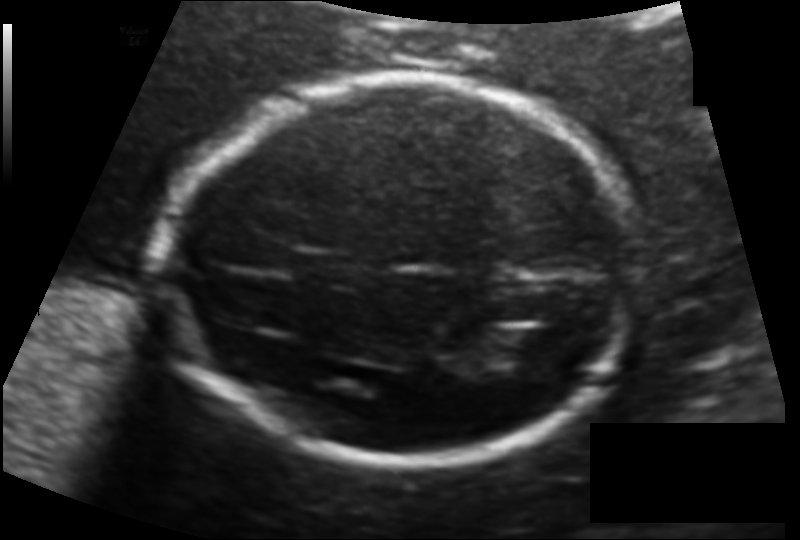
In this fetal head ultrasound, give bounding boxes for the head outline, cavum septum pellucidum (CSP), and lateral ventricle (LV), where visible. Image width: 98.0 mm.

Head: [164,75,644,465]
CSP: [293,245,365,290]
Lateral ventricle: [502,330,556,362]